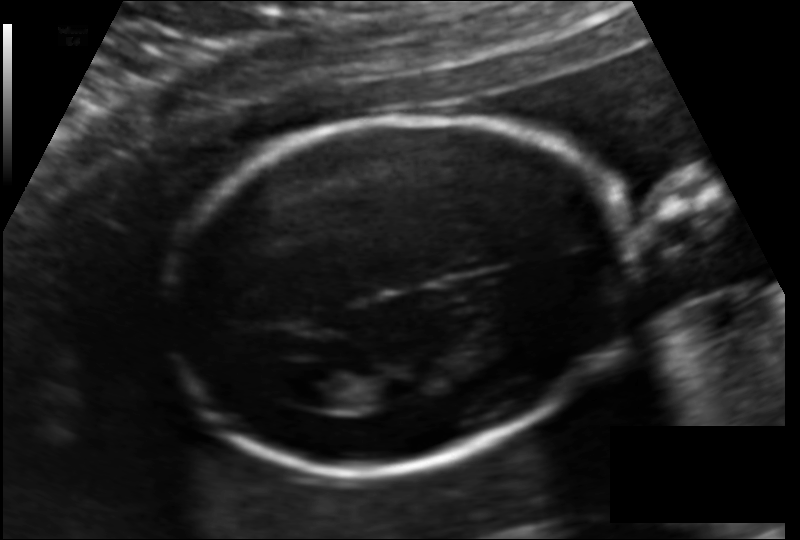
Estimate the fetal head circumference from this 2D ultrasound. Image width: 101.5 mm.

Head circumference: 166.8 mm.